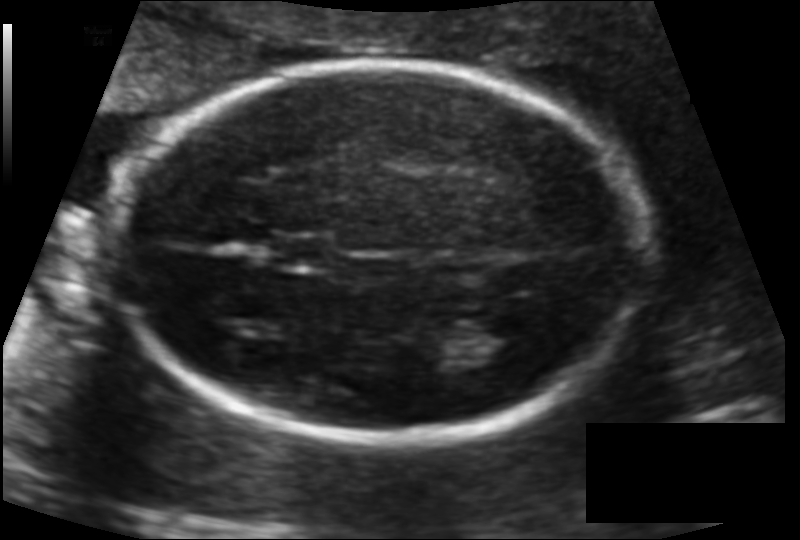
Fetal head ultrasound. Image width: 91.7 mm. Locate the fetal head and, if visible, the cavum septum pellucidum (CSP) and lateral ventricle (LV). Give bounding boxes as [x1,y1,x2,y2].

Head: [114,60,644,444]
CSP: [275,234,334,270]
Lateral ventricle: [458,315,538,371]